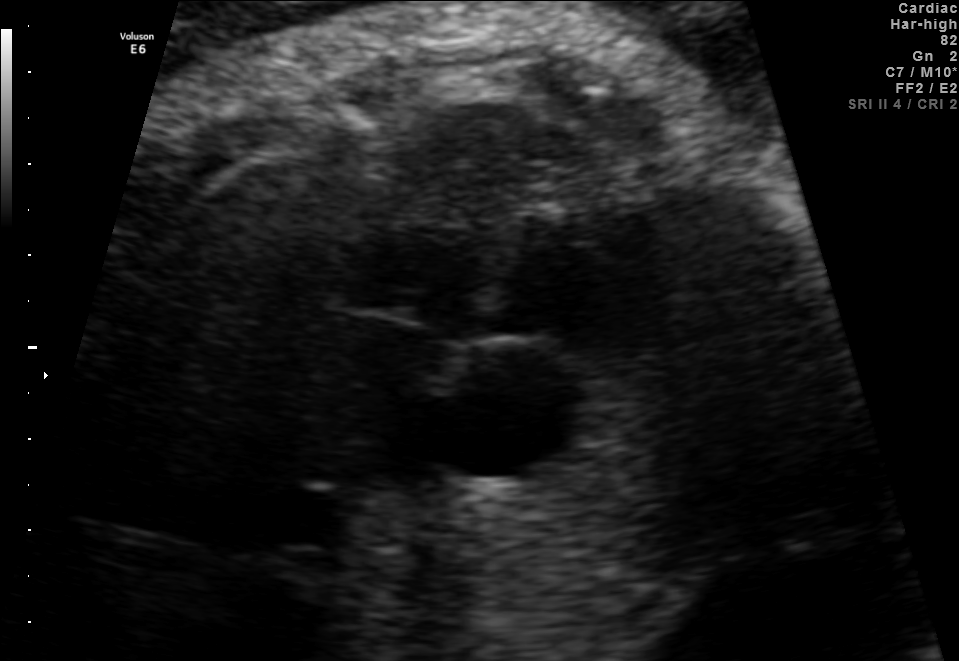
This is a 2D ultrasound frame. Does it show fetal abdomen, fetal brain, fetal femur, fetal thorax, maternal cervix, or other? If it's fetal brain and one of the three standard brain planes (trans-thalamic, trans-cerebellum, trans-ventricular), name which.

Fetal thorax